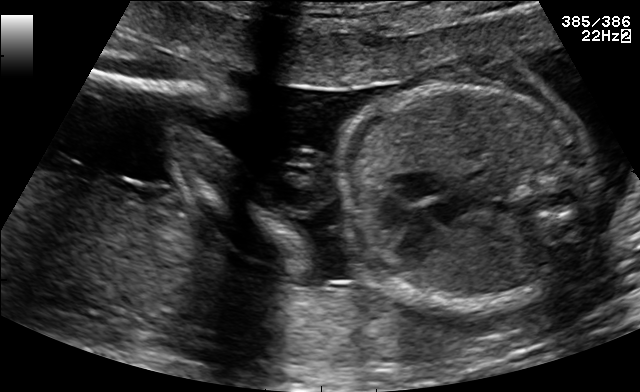
Which standard ultrasound plane is shown: fetal abdomen, fetal brain, fetal femur, fetal thorax, maternal cervix, or other? If it's fetal brain and one of the three standard brain planes (trans-thalamic, trans-cerebellum, trans-ventricular), name which.

Fetal thorax